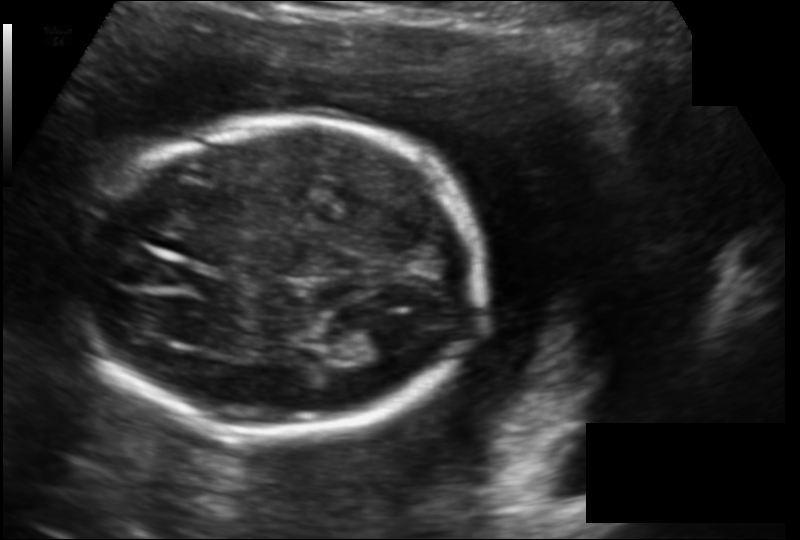
In this fetal head ultrasound, give the bounding box of the lateral ventricle. Image width: 113.3 mm.

[350,315,418,367]